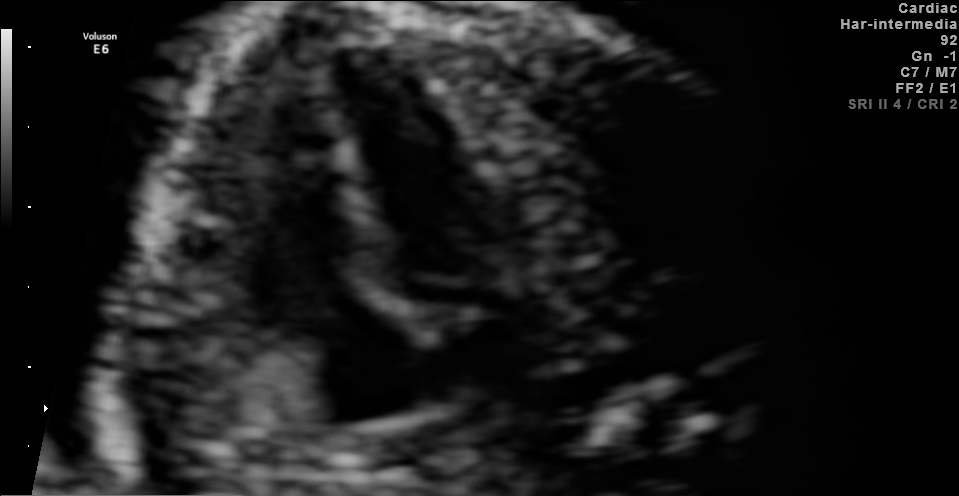
This is a 2D ultrasound frame. Does it show fetal abdomen, fetal brain, fetal femur, fetal thorax, maternal cervix, or other? If it's fetal brain and one of the three standard brain planes (trans-thalamic, trans-cerebellum, trans-ventricular), name which.

Fetal thorax